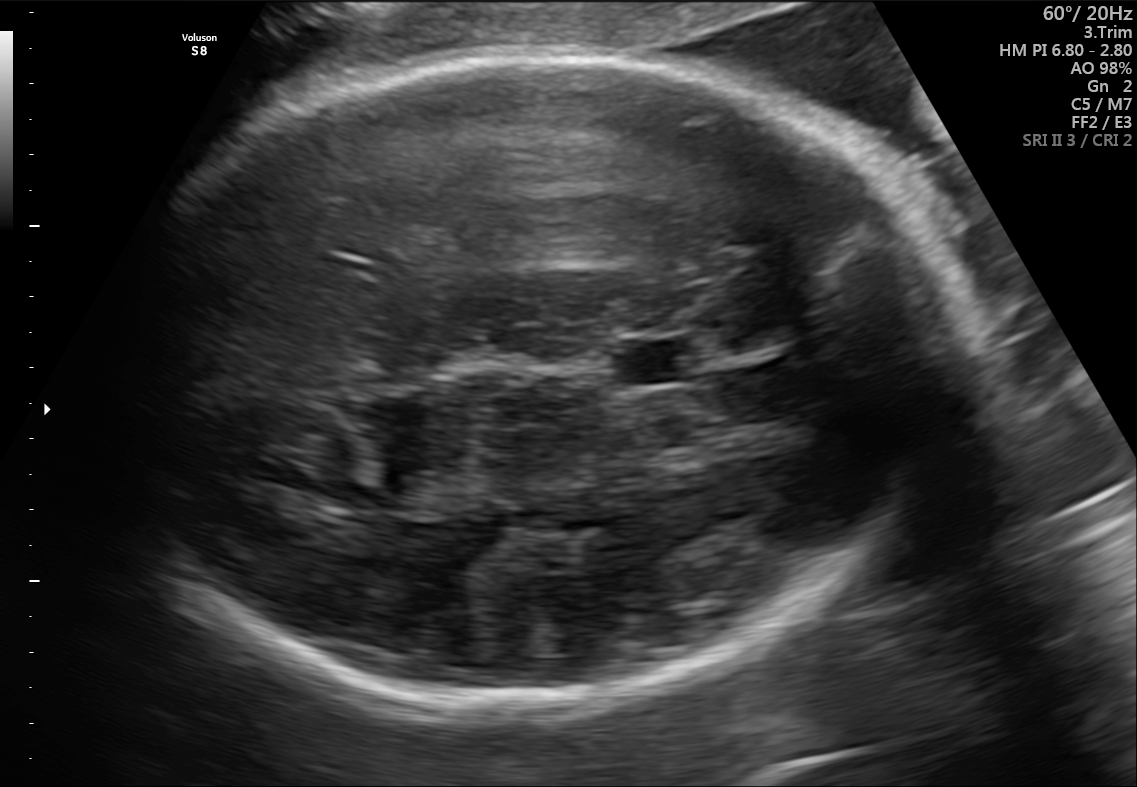
In this fetal brain, trans-thalamic plane, give bounding boxes for the head outline, cavum septum pellucidum (CSP), and lateral ventricle (LV), where visible.

Head: [106,54,951,702]
CSP: [614,336,706,388]